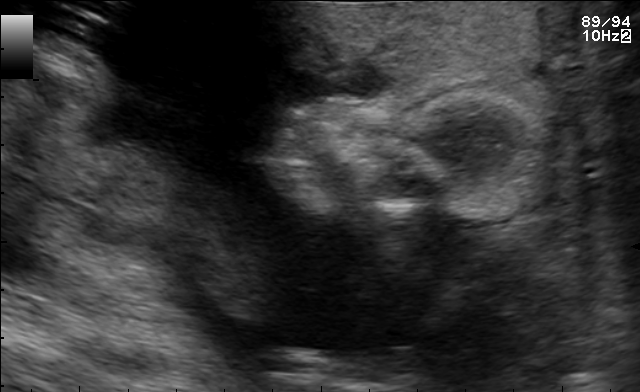
Identify the standard plane in this ultrasound image: fetal abdomen, fetal brain, fetal femur, fetal thorax, maternal cervix, or other. If it's fetal brain and one of the three standard brain planes (trans-thalamic, trans-cerebellum, trans-ventricular), name which.

Other